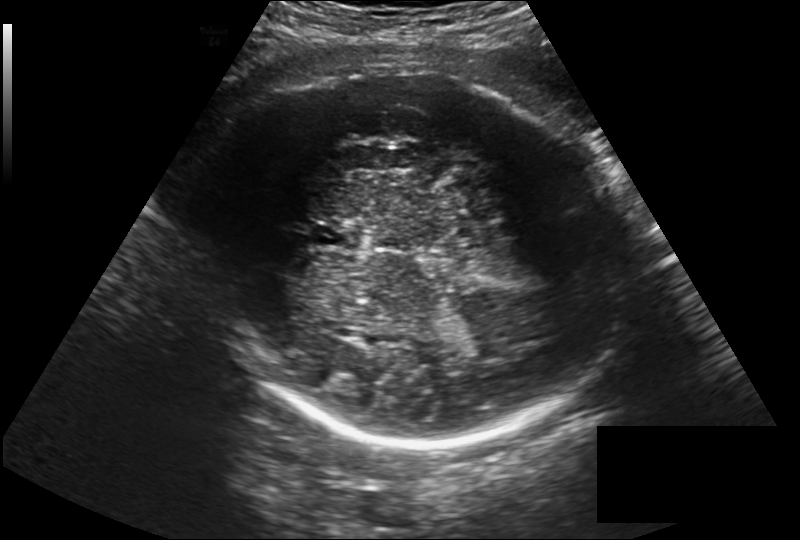
In this fetal head ultrasound, give the bounding box of the cavum septum pellucidum. Image width: 205.7 mm.

[310,220,365,251]